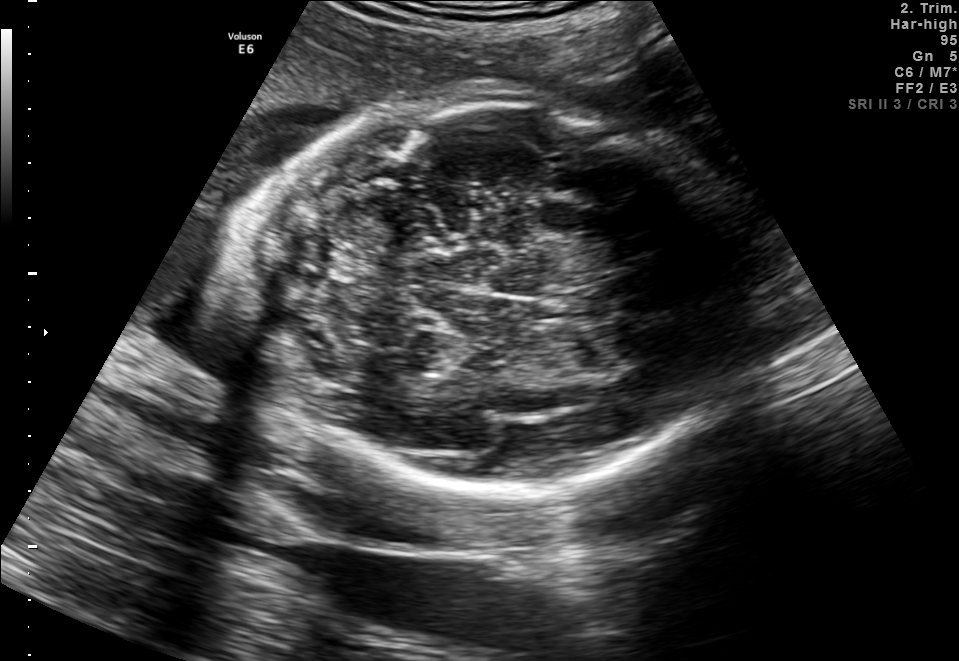
Fetal brain, trans-thalamic plane. Give [x1,y1,x2,y2] bounding boxes for each visible structure among: fetal head, CSP, LV.

Head: [225,93,758,494]